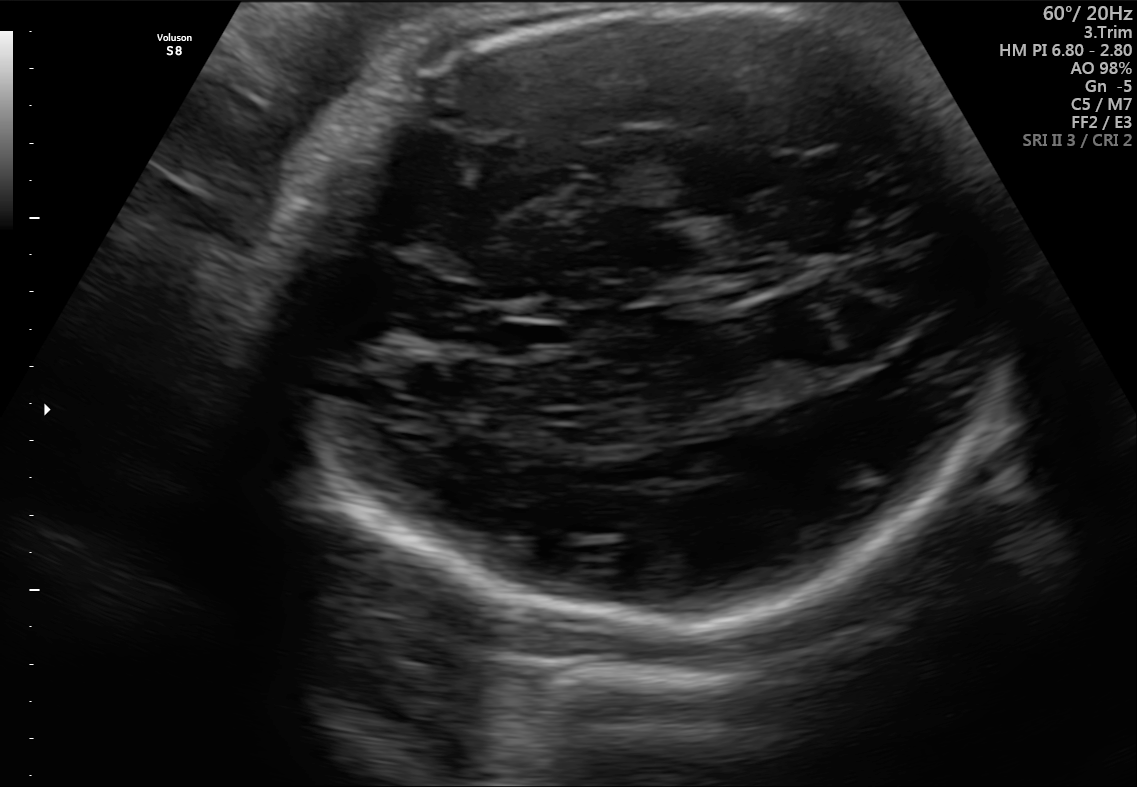
Fetal brain, trans-thalamic plane. Locate the fetal head.

Head: [268,6,1016,624]